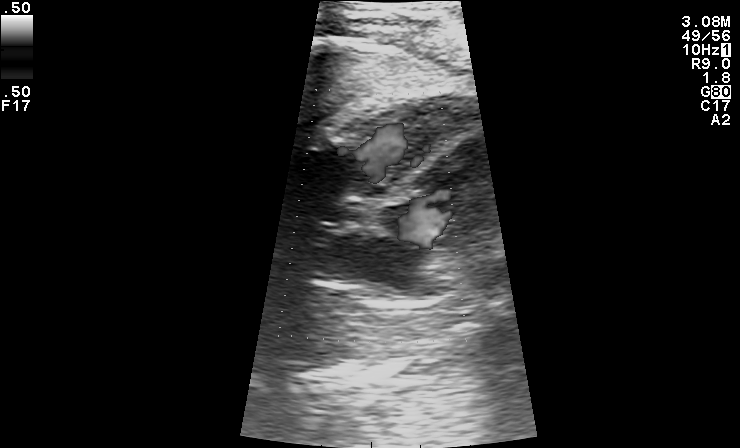
Which standard ultrasound plane is shown: fetal abdomen, fetal brain, fetal femur, fetal thorax, maternal cervix, or other? If it's fetal brain and one of the three standard brain planes (trans-thalamic, trans-cerebellum, trans-ventricular), name which.

Other